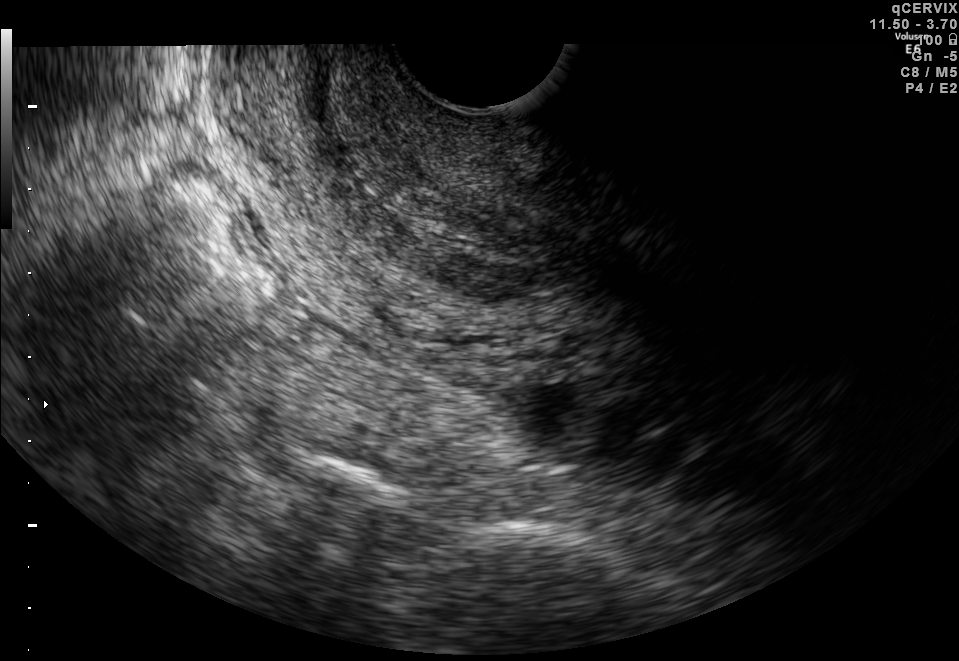
This is a 2D ultrasound frame. Does it show fetal abdomen, fetal brain, fetal femur, fetal thorax, maternal cervix, or other? If it's fetal brain and one of the three standard brain planes (trans-thalamic, trans-cerebellum, trans-ventricular), name which.

Maternal cervix